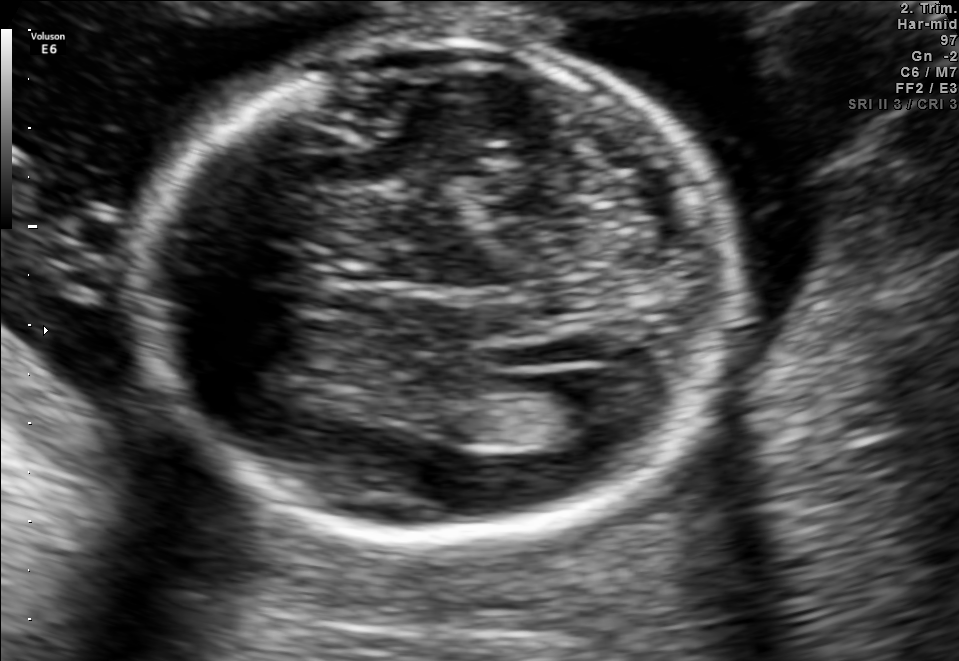
Fetal brain, trans-ventricular plane. Locate the fetal head and, if visible, the cavum septum pellucidum (CSP) and lateral ventricle (LV). Give bounding boxes as [x1,y1,x2,y2].

Head: [124,27,753,548]
Lateral ventricle: [536,382,632,444]